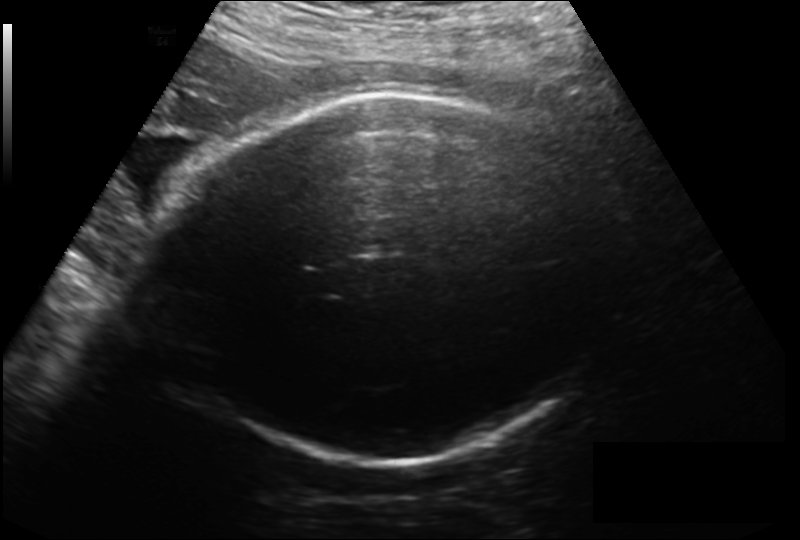
From this fetal ultrasound, estimate the head circumference (image width 171.5 mm).

Head circumference: 286.4 mm.